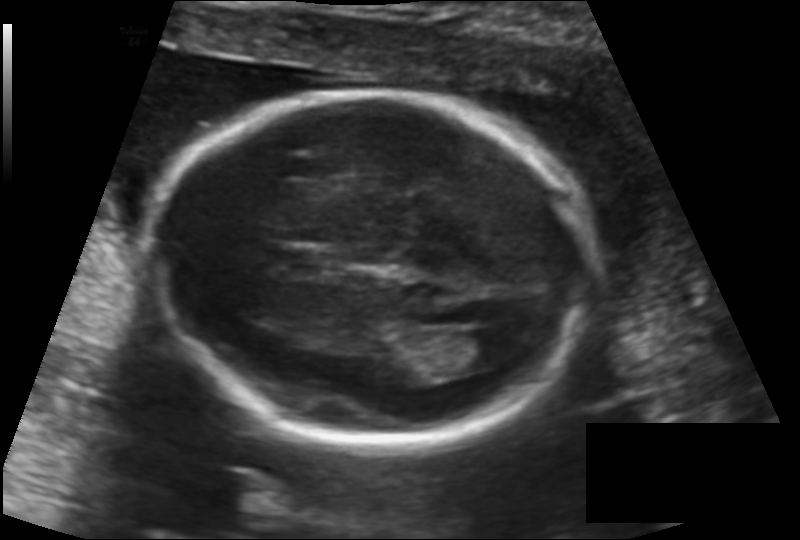
In this fetal head ultrasound, give the bounding box of the lateral ventricle. Image width: 109.6 mm.

[448,325,516,373]